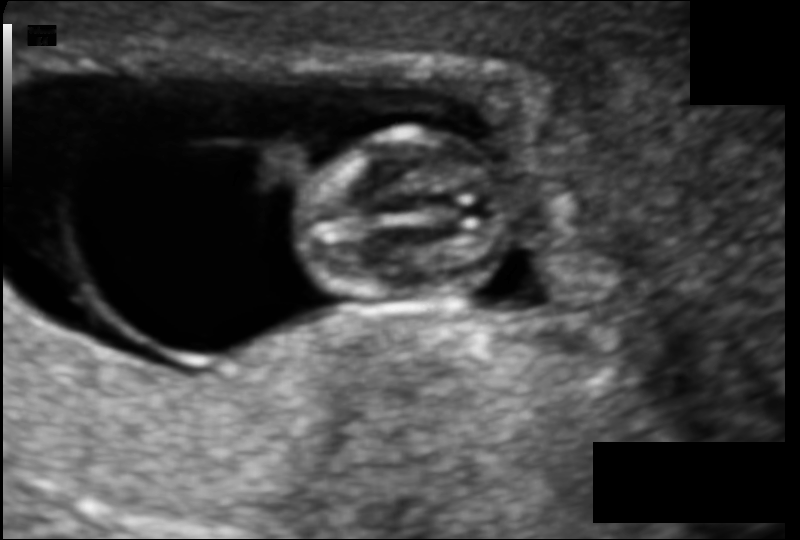
What is the fetal head circumference? Image width is 71.7 mm.

56.8 mm